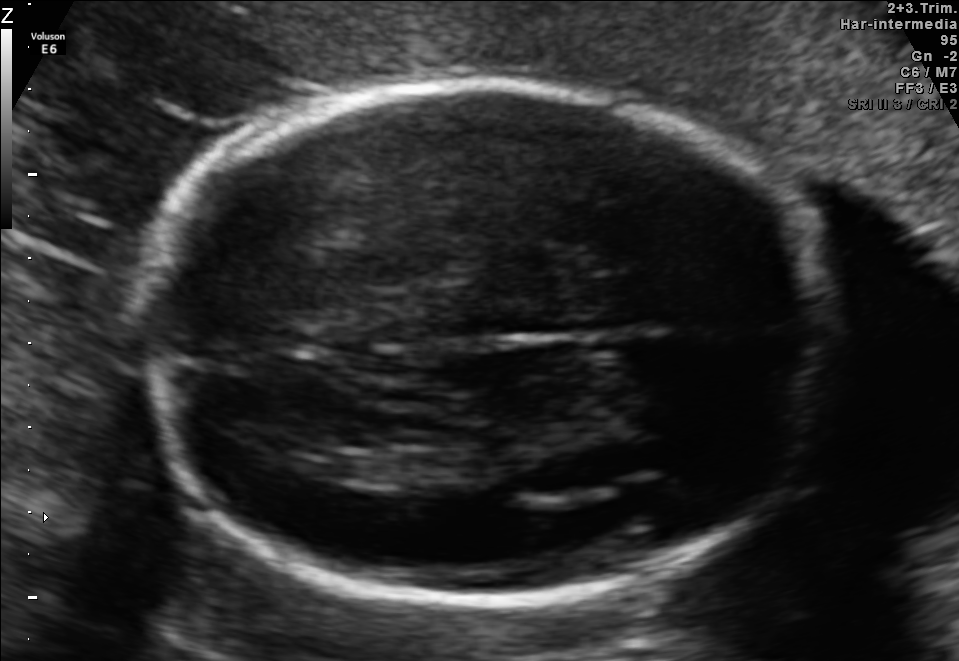
Fetal brain, trans-thalamic plane. Where is the lateral ventricle?

Lateral ventricle bounding box: [321,453,409,486]